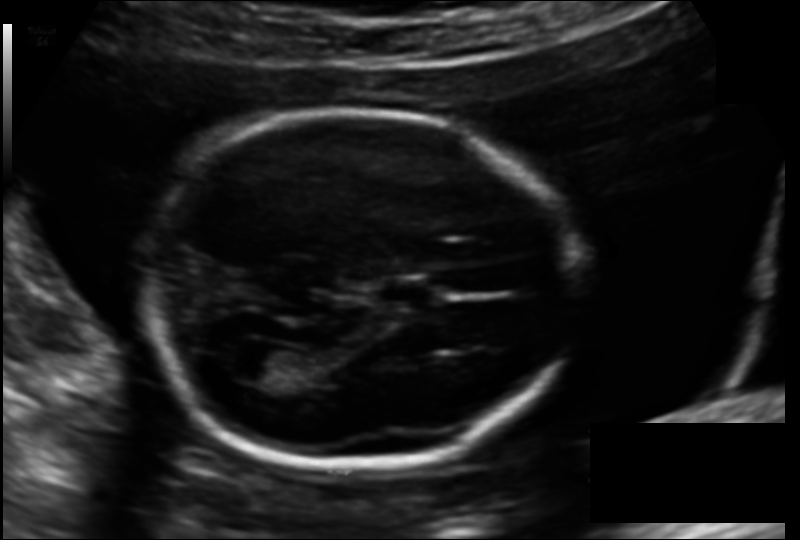
Fetal head ultrasound. Image width: 109.9 mm. Locate the fetal head.

Head: [153,114,569,477]